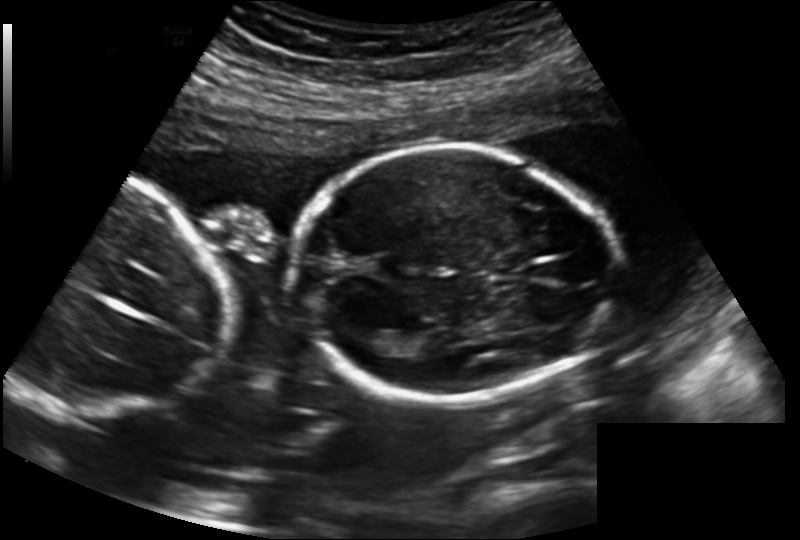
Fetal head ultrasound. Image width: 146.1 mm. Locate the fetal head and, if visible, the cavum septum pellucidum (CSP) and lateral ventricle (LV). Give bounding boxes as [x1,y1,x2,y2].

Head: [288,146,617,400]